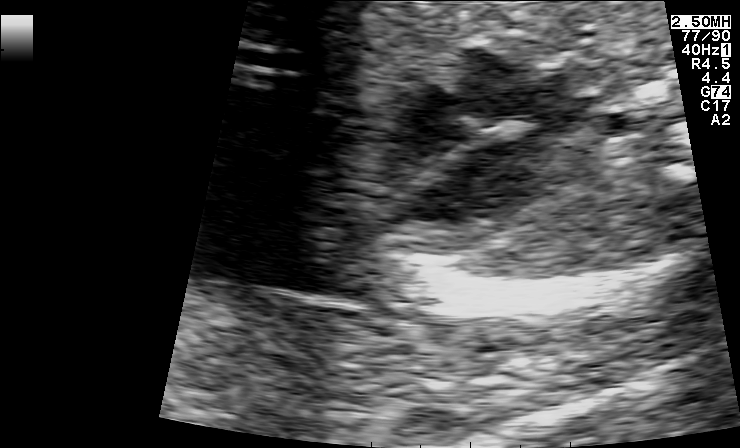
Which standard ultrasound plane is shown: fetal abdomen, fetal brain, fetal femur, fetal thorax, maternal cervix, or other? If it's fetal brain and one of the three standard brain planes (trans-thalamic, trans-cerebellum, trans-ventricular), name which.

Other